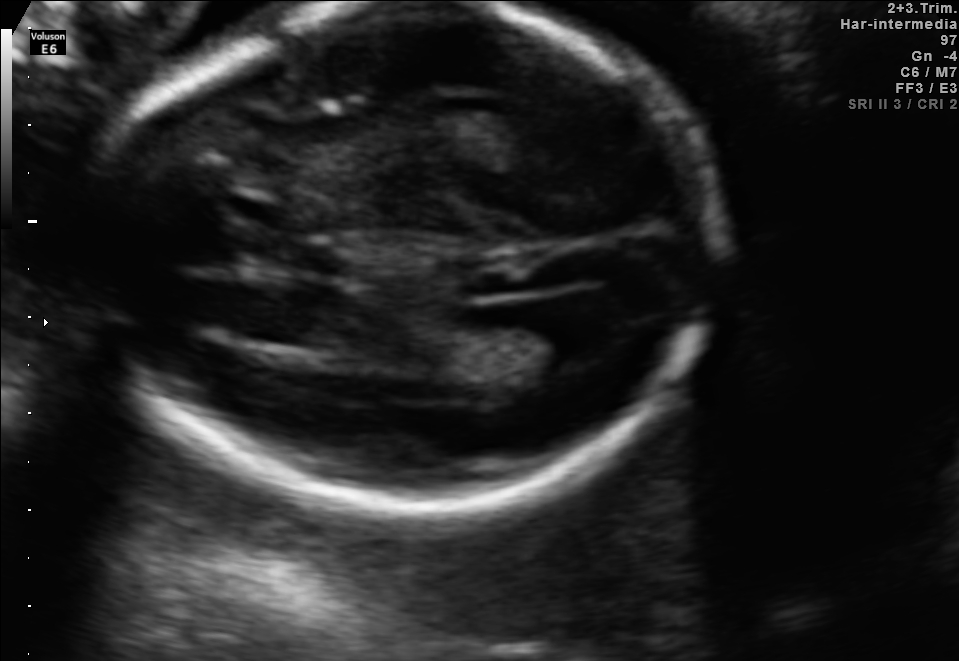
Fetal brain, trans-ventricular plane. Locate the lateral ventricle.

Lateral ventricle: [505,286,623,380]